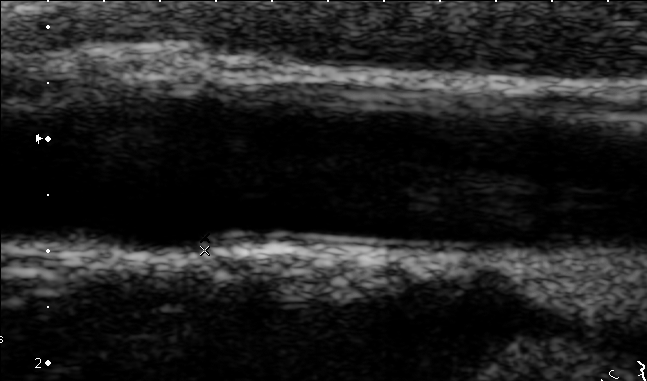
Classify this ultrasound image as one of these — fetal abdomen, fetal brain, fetal femur, fetal thorax, maternal cervix, or other. If it's fetal brain and one of the three standard brain planes (trans-thalamic, trans-cerebellum, trans-ventricular), name which.

Other